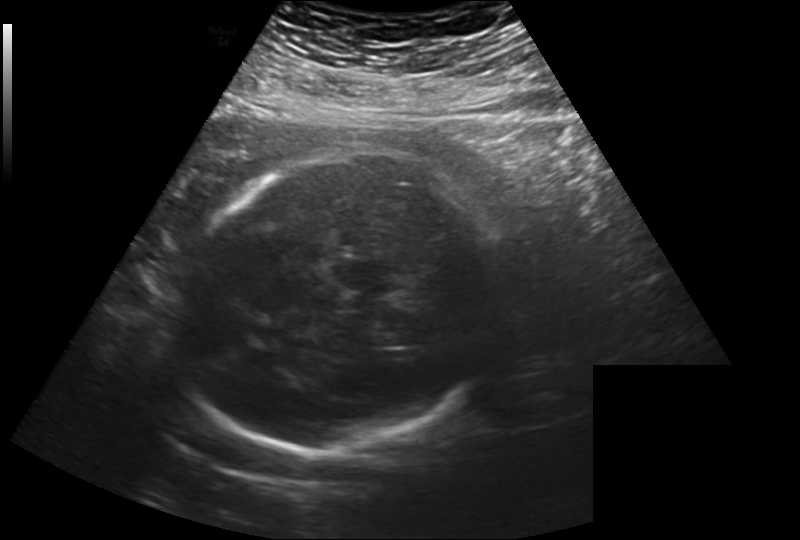
What is the fetal head circumference? Image width is 208.0 mm.

271.0 mm